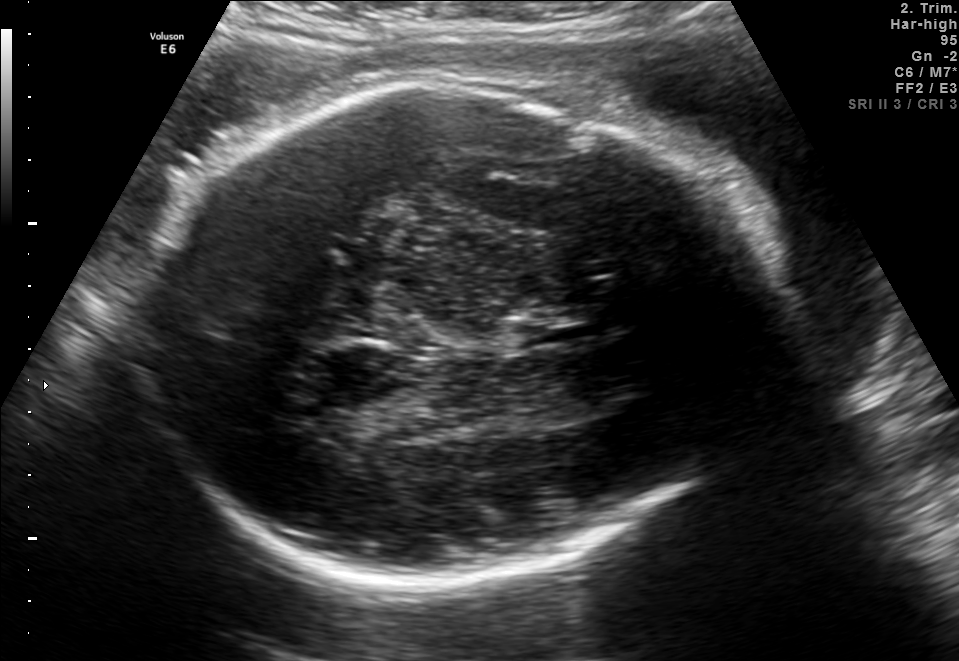
In this fetal brain, trans-thalamic plane, give bounding boxes for the head outline, cavum septum pellucidum (CSP), and lateral ventricle (LV), where visible.

Head: [130,78,765,585]